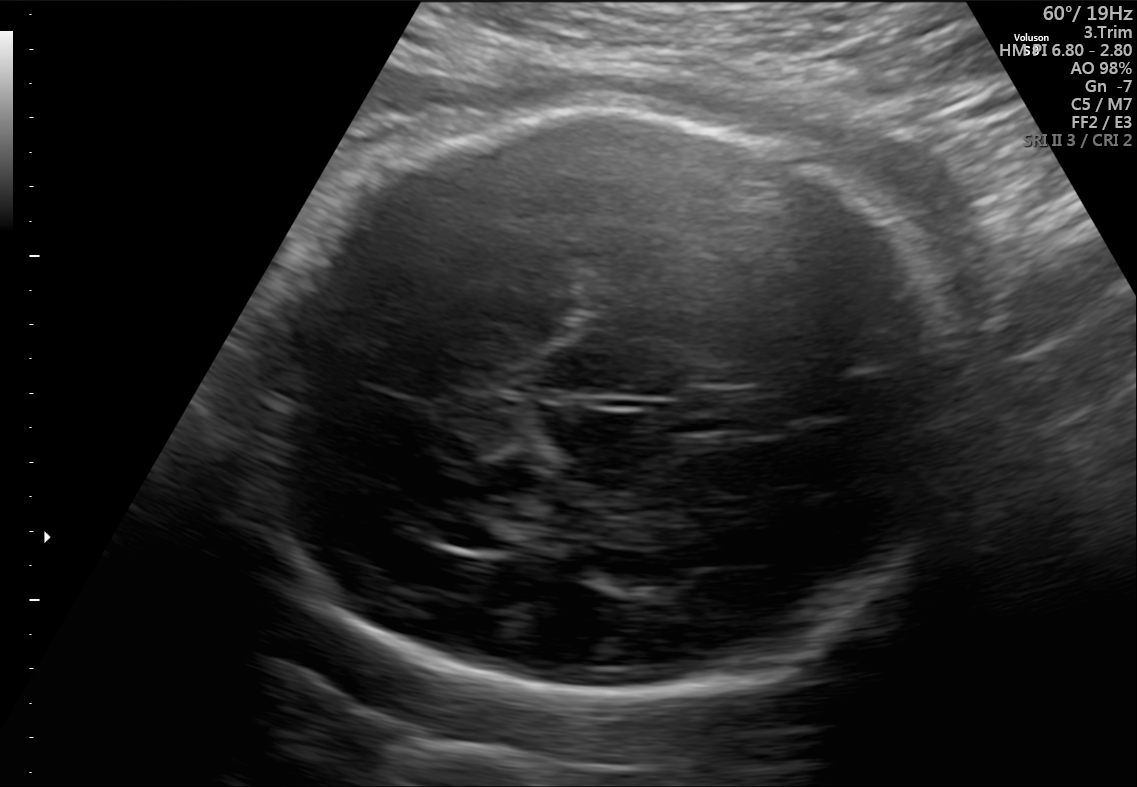
Identify the standard plane in this ultrasound image: fetal abdomen, fetal brain, fetal femur, fetal thorax, maternal cervix, or other. If it's fetal brain and one of the three standard brain planes (trans-thalamic, trans-cerebellum, trans-ventricular), name which.

Fetal brain (trans-thalamic plane)